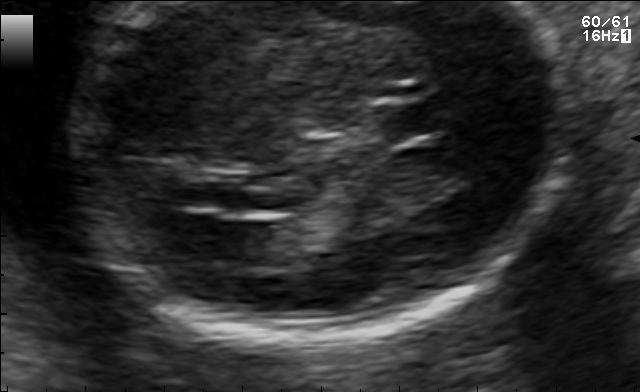
Fetal brain, trans-ventricular plane. Locate the cavum septum pellucidum (CSP) and lateral ventricle (LV), if visible. Give bounding boxes as [x1,y1,x2,y2].

CSP: [379,94,458,144]
Lateral ventricle: [188,222,273,265]